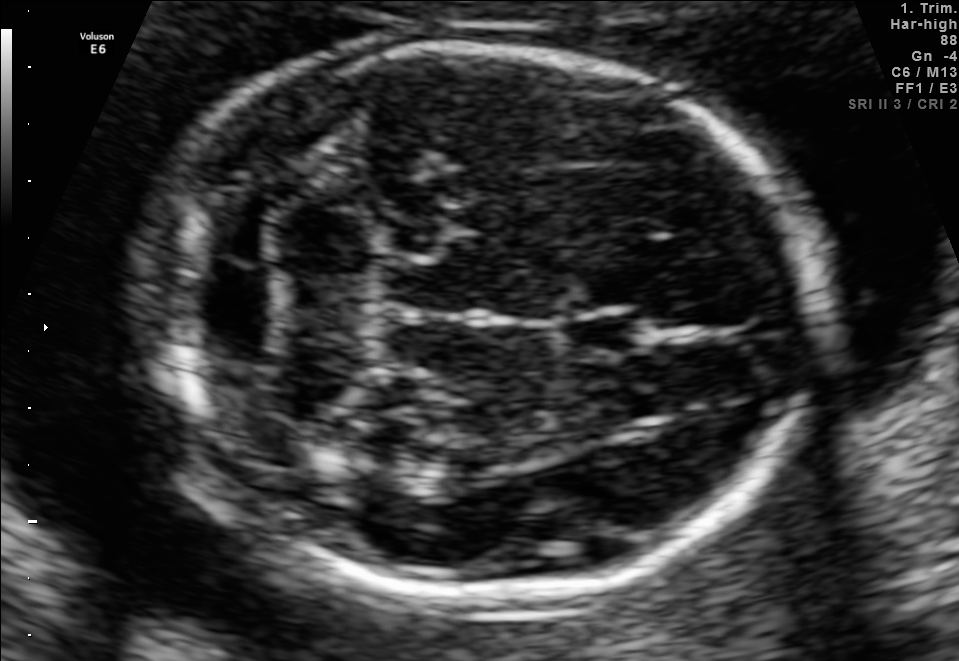
Fetal brain, trans-cerebellum plane. Locate the fetal head.

Head: [138,48,821,597]